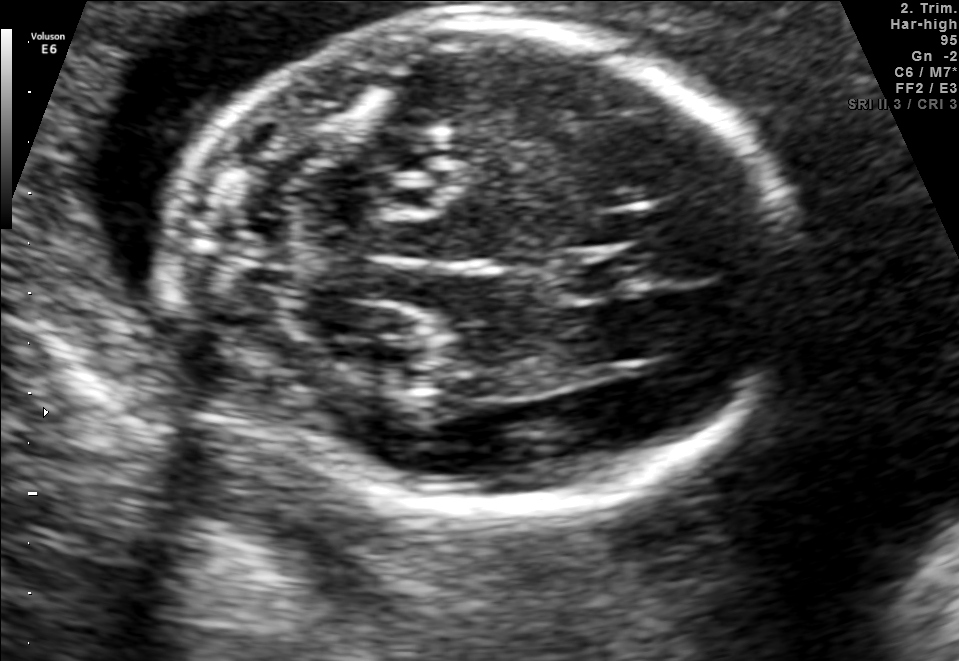
Fetal brain, trans-cerebellum plane. Where is the cavum septum pellucidum?

CSP bounding box: [551,244,649,303]